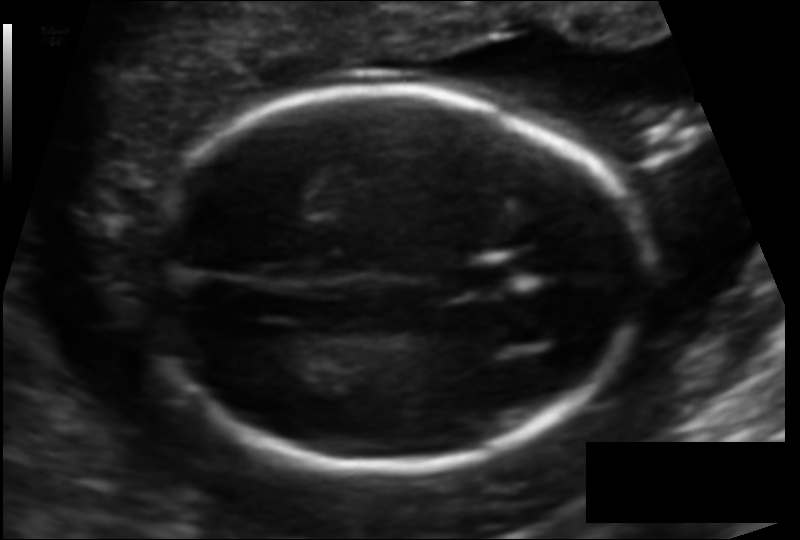
Estimate the fetal head circumference from this 2D ultrasound.

Head circumference: 162.0 mm (image width 91.5 mm).